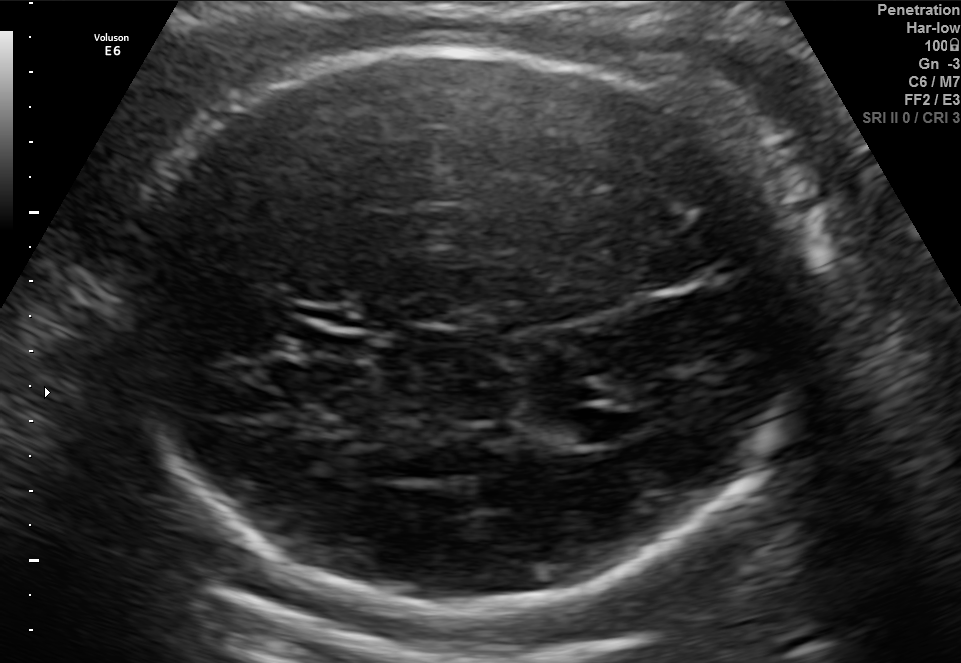
In this fetal brain, trans-ventricular plane, give the bounding box of the cavum septum pellucidum.

[292,294,370,341]